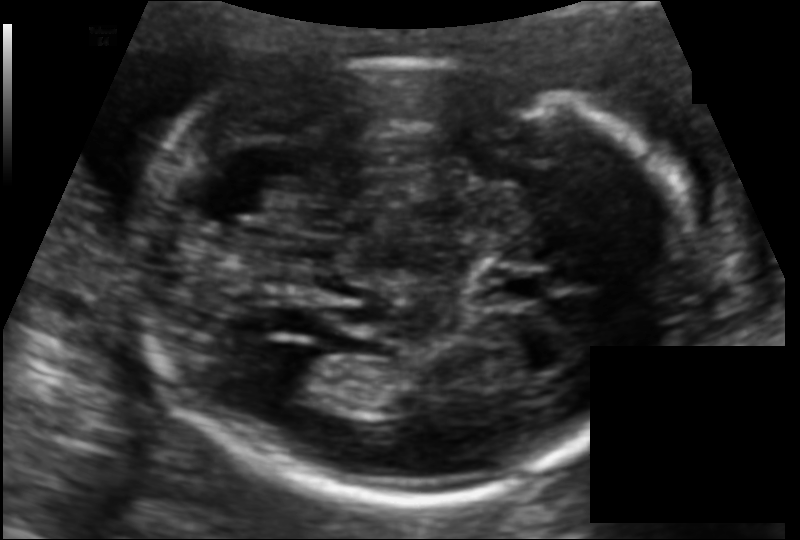
Fetal head ultrasound. Image width: 91.9 mm. Where is the lateral ventricle?

Lateral ventricle bounding box: [261,347,351,412]